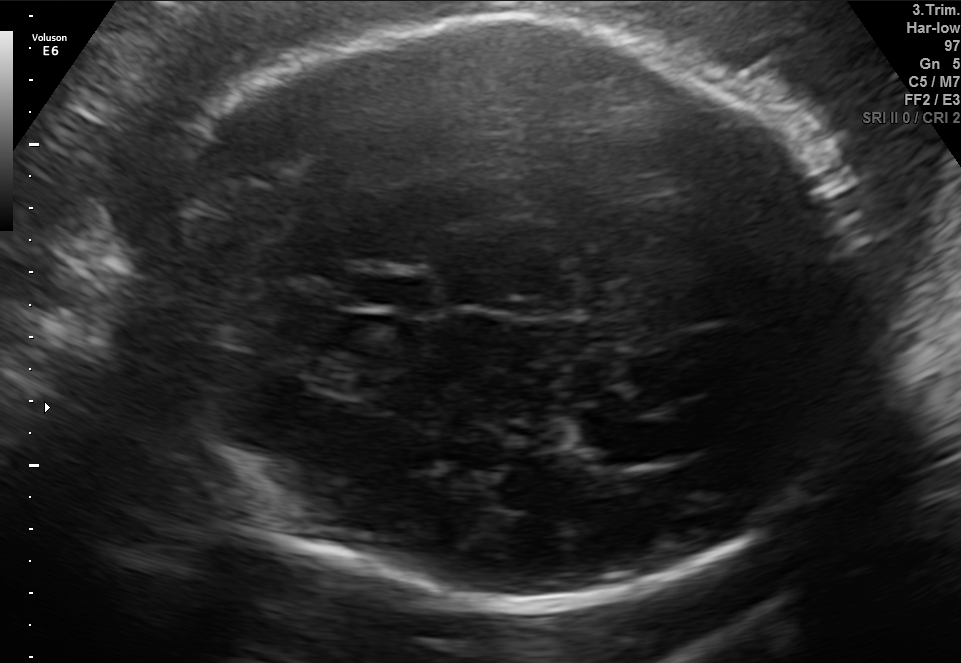
In this fetal brain, trans-thalamic plane, give the bounding box of the cavum septum pellucidum.

[356,274,431,312]